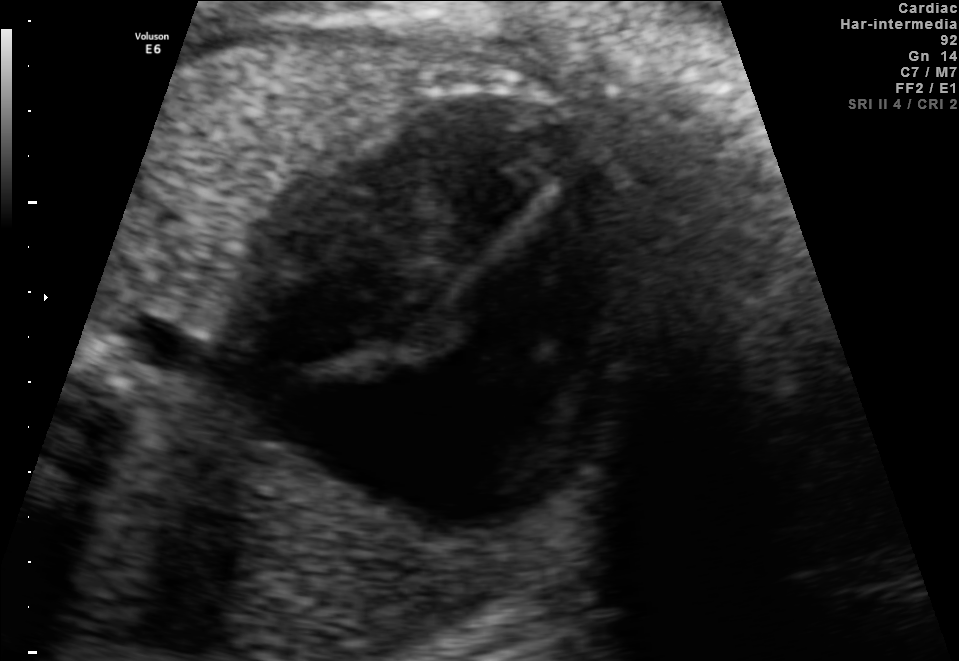
Which standard ultrasound plane is shown: fetal abdomen, fetal brain, fetal femur, fetal thorax, maternal cervix, or other? If it's fetal brain and one of the three standard brain planes (trans-thalamic, trans-cerebellum, trans-ventricular), name which.

Fetal thorax